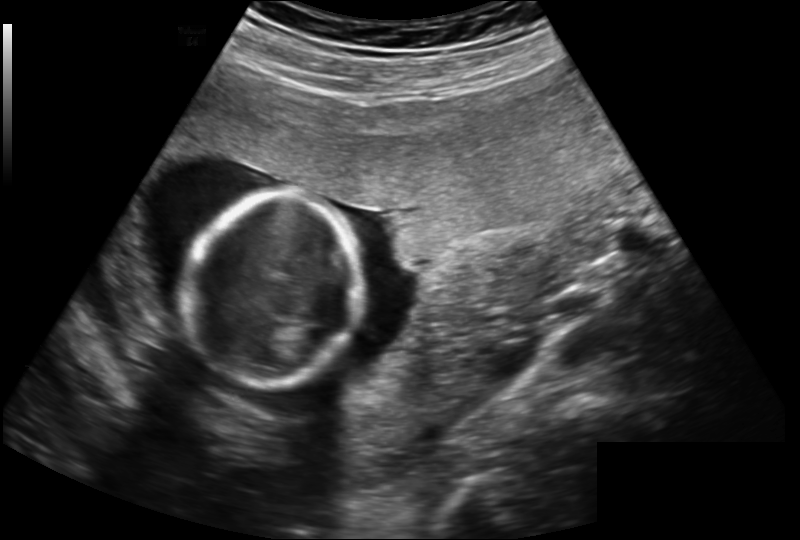
Measure the fetal head circumference shown in this ultrasound image. Image width: 161.5 mm.

Head circumference: 120.1 mm.